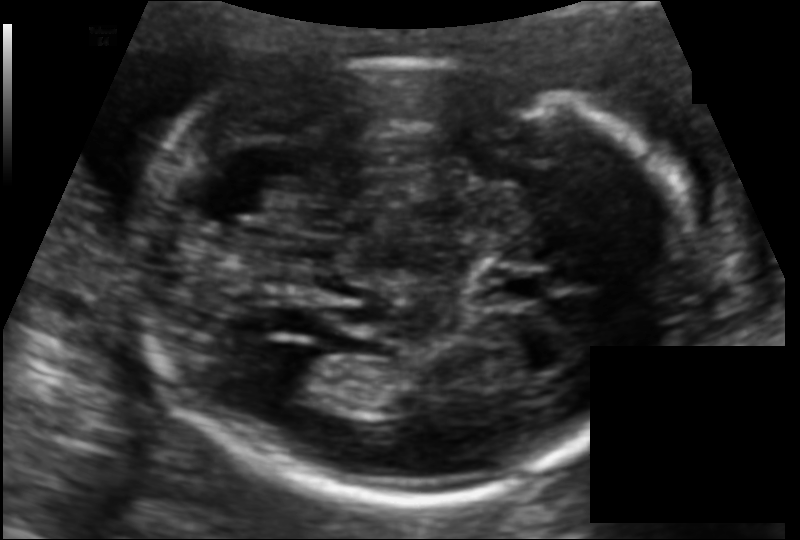
Fetal head ultrasound. Image width: 91.9 mm. Locate the lateral ventricle.

Lateral ventricle: [261,347,351,412]